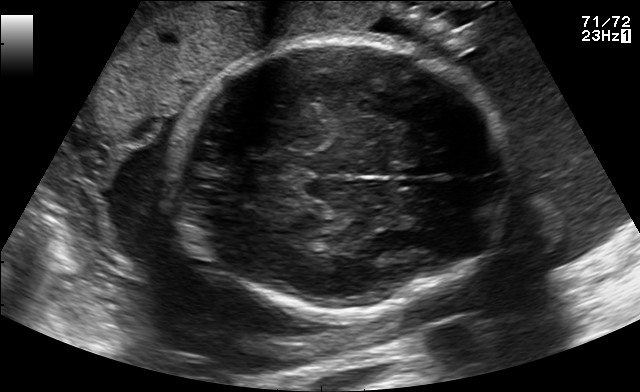
In this fetal brain, trans-thalamic plane, give bounding boxes for the head outline, cavum septum pellucidum (CSP), and lateral ventricle (LV), where visible.

Head: [174,41,509,313]